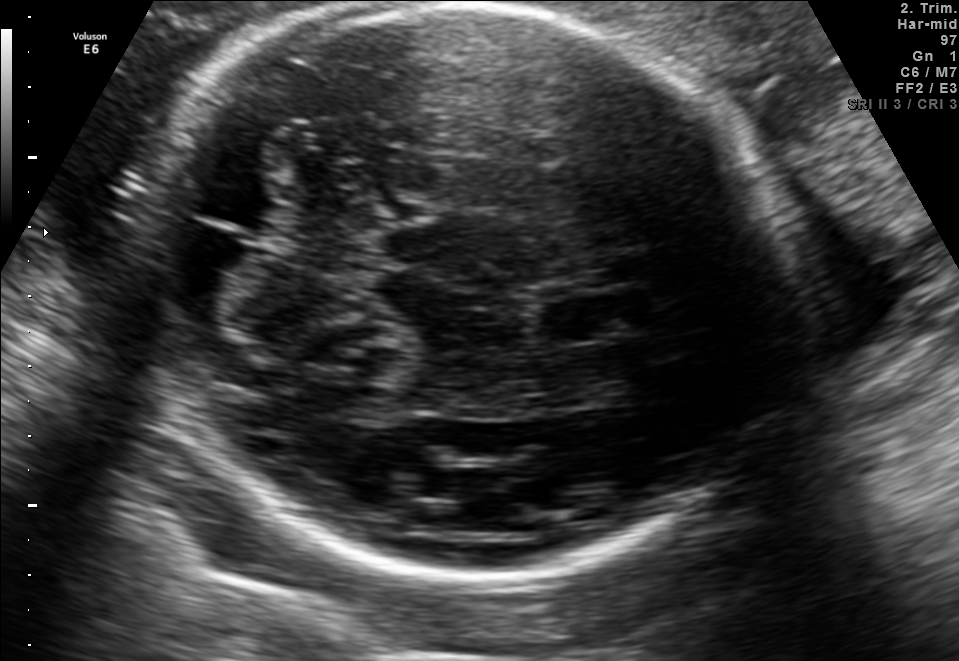
In this fetal brain, trans-cerebellum plane, give the bounding box of the cavum septum pellucidum.

[535,290,645,347]